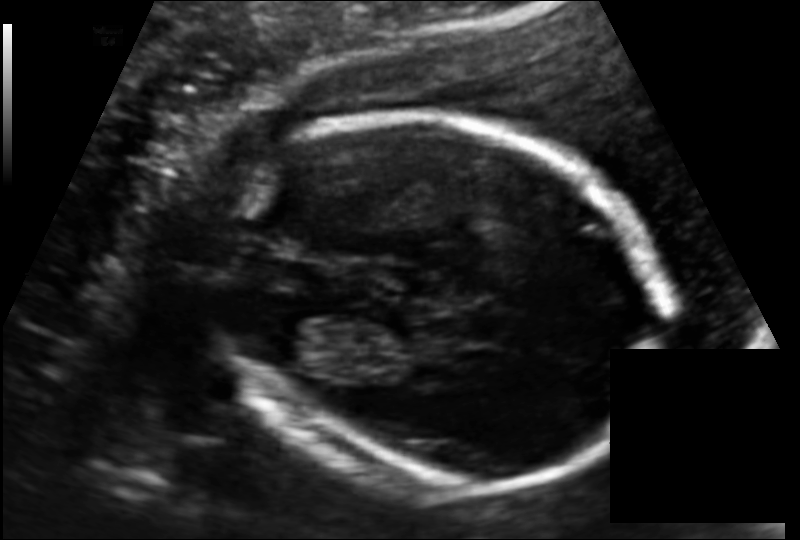
In this fetal head ultrasound, give bounding boxes for the head outline, cavum septum pellucidum (CSP), and lateral ventricle (LV), where visible. Image width: 103.9 mm.

Head: [209,114,667,492]